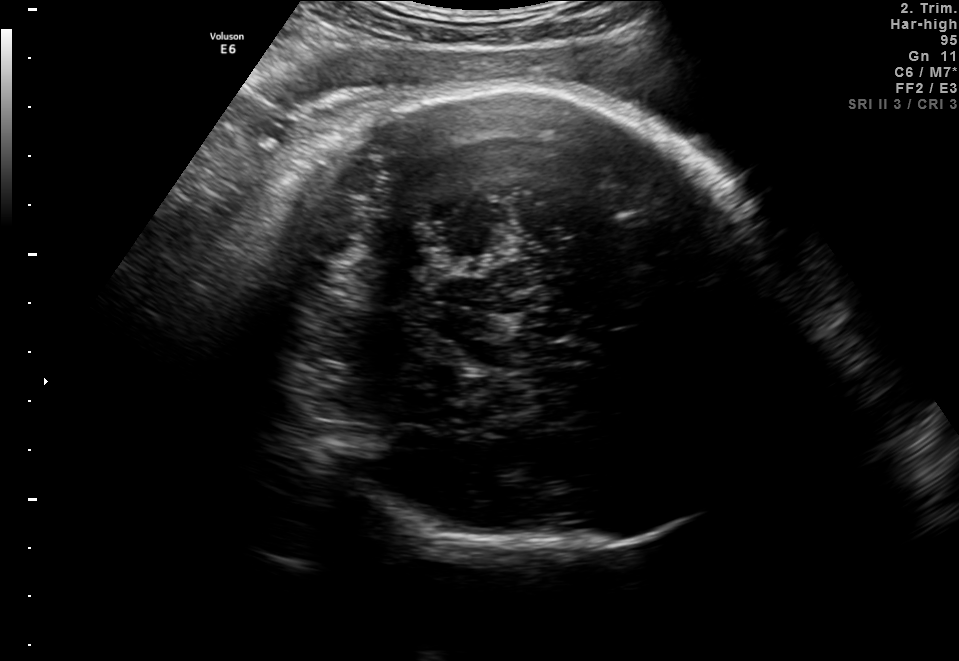
Fetal brain, trans-thalamic plane. Where is the fetal head?

Head bounding box: [246,88,787,555]